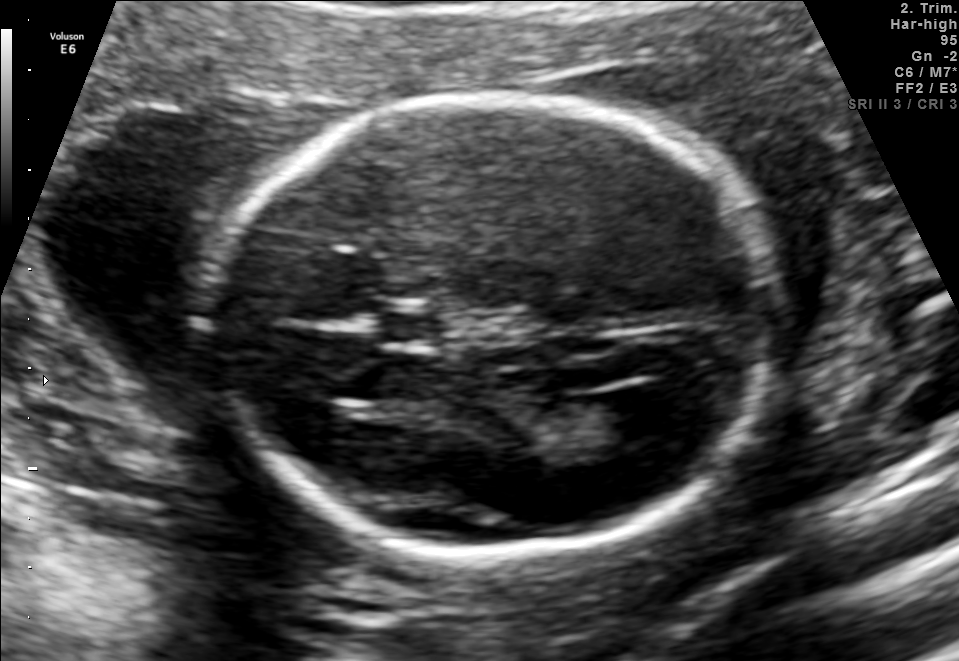
Fetal brain, trans-ventricular plane. Where is the lateral ventricle?

Lateral ventricle bounding box: [585,371,690,453]